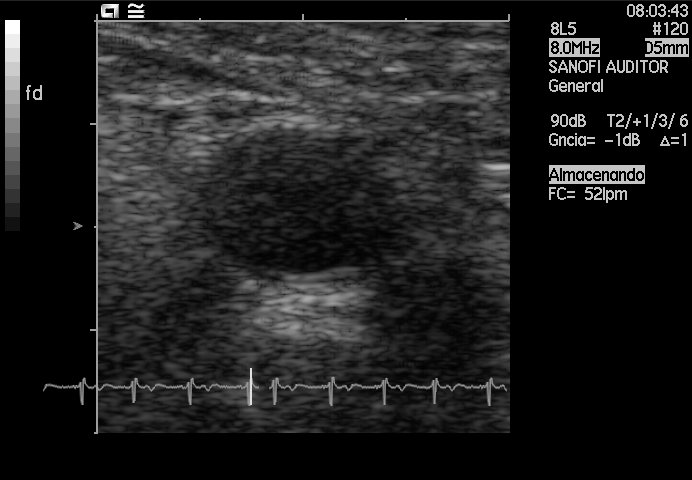
Which standard ultrasound plane is shown: fetal abdomen, fetal brain, fetal femur, fetal thorax, maternal cervix, or other? If it's fetal brain and one of the three standard brain planes (trans-thalamic, trans-cerebellum, trans-ventricular), name which.

Other